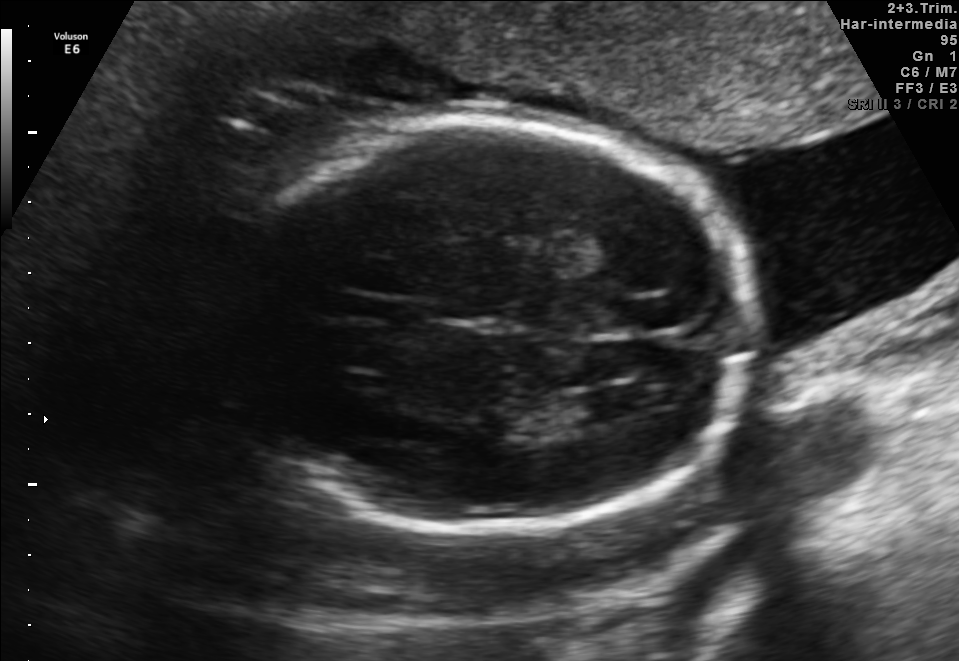
Fetal brain, trans-ventricular plane. Locate the cavum septum pellucidum.

CSP: [352,297,409,324]